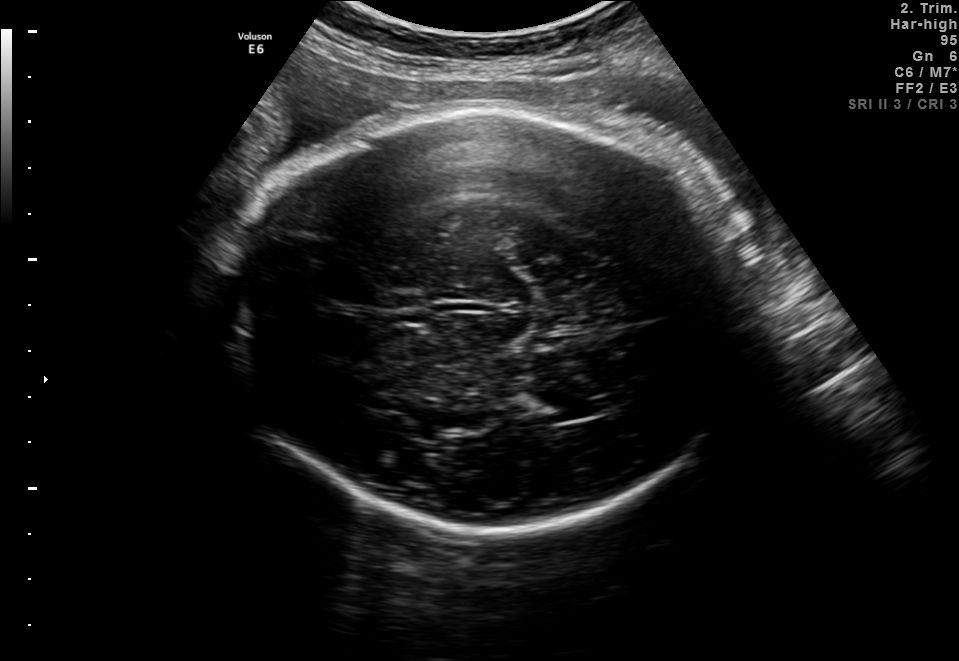
Fetal brain, trans-thalamic plane. Locate the fetal head and, if visible, the cavum septum pellucidum (CSP) and lateral ventricle (LV). Give bounding boxes as [x1,y1,x2,y2].

Head: [232,106,751,527]
Lateral ventricle: [513,380,609,429]